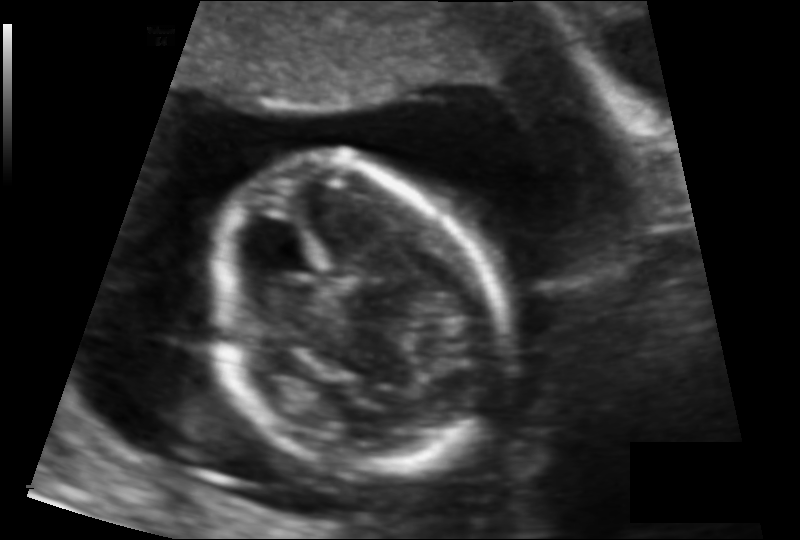
Fetal head ultrasound. Image width: 82.6 mm. Locate the fetal head.

Head: [211,157,504,473]